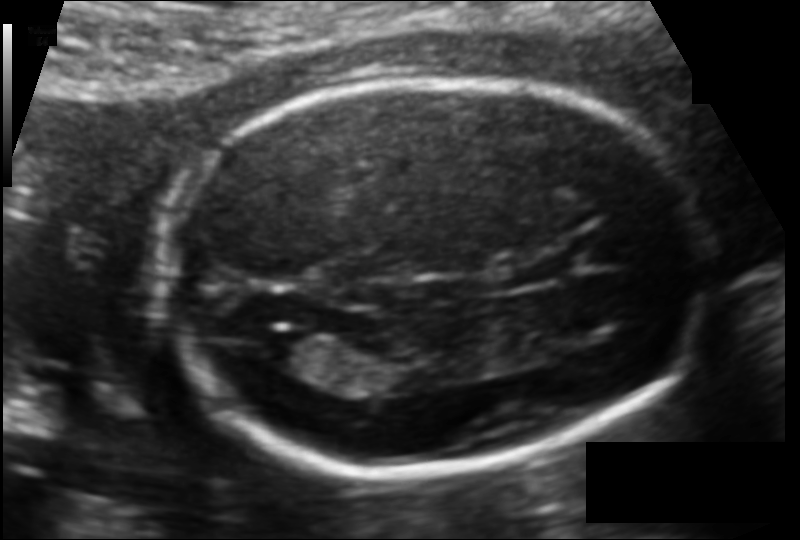
Estimate the fetal head circumference from this 2D ultrasound. Image width: 87.1 mm.

Head circumference: 163.9 mm.